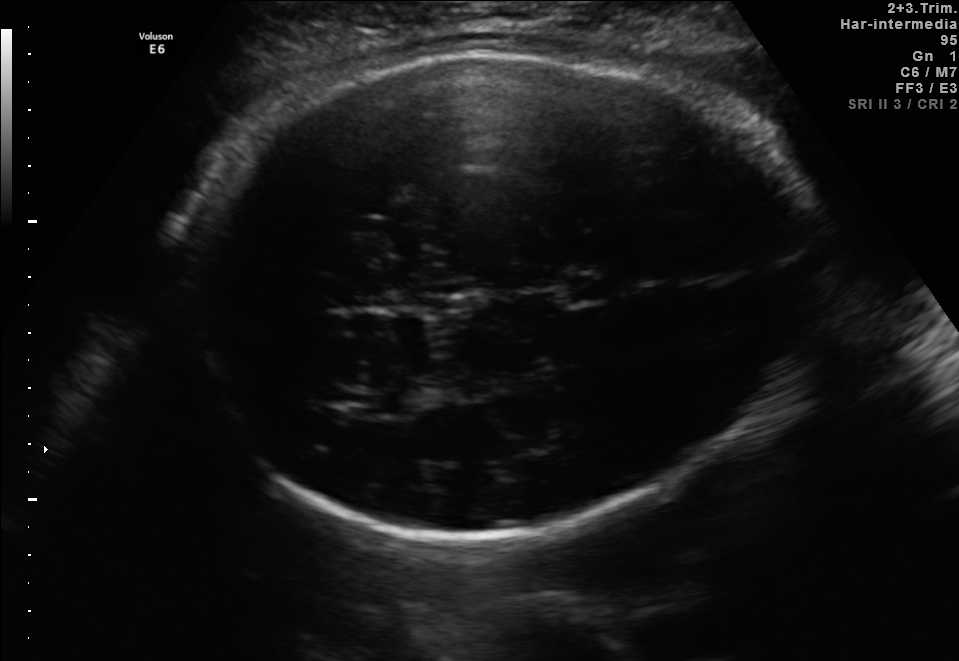
Fetal brain, trans-thalamic plane. Where is the cavum septum pellucidum?

CSP bounding box: [566,274,611,304]